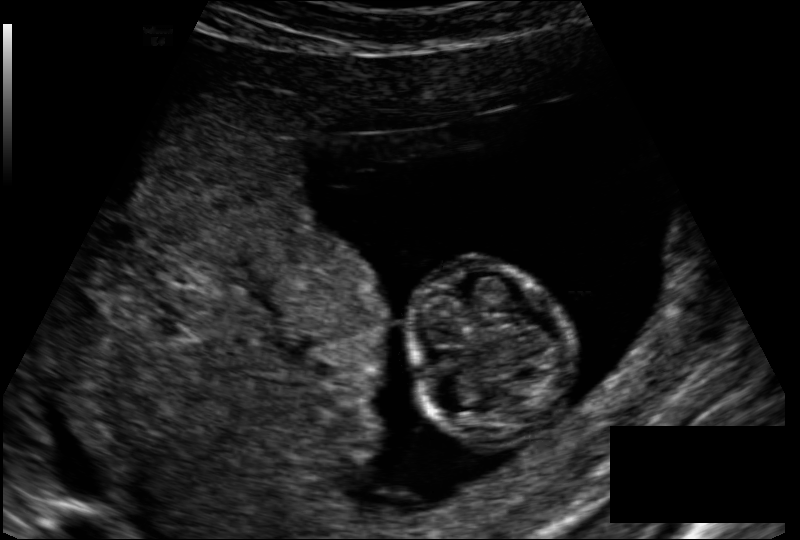
Fetal head ultrasound. Image width: 102.1 mm. Where is the fetal head?

Head bounding box: [408,260,567,439]